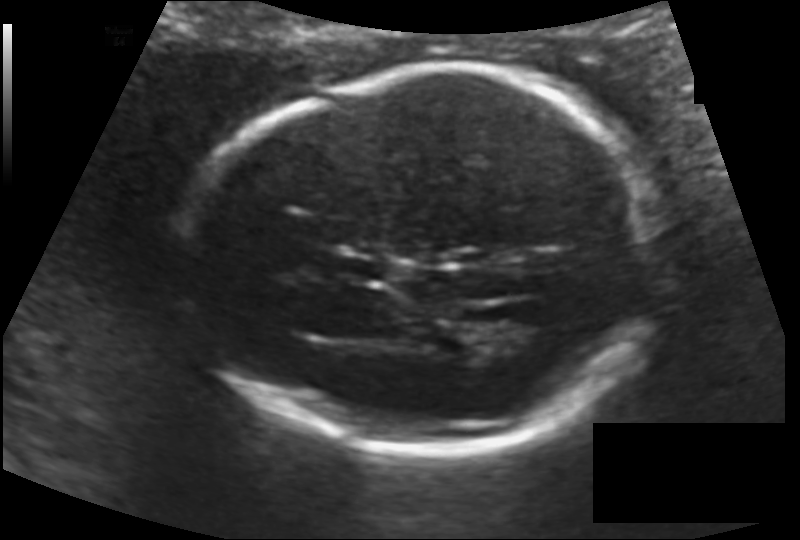
Estimate the fetal head circumference from this 2D ultrasound.

Head circumference: 177.0 mm (image width 102.3 mm).